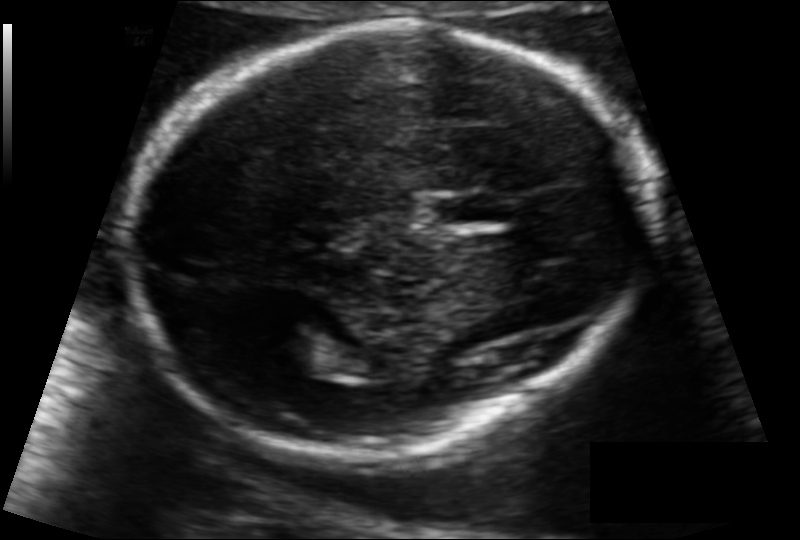
Estimate the fetal head circumference from this 2D ultrasound. Image width: 88.7 mm.

Head circumference: 172.6 mm.